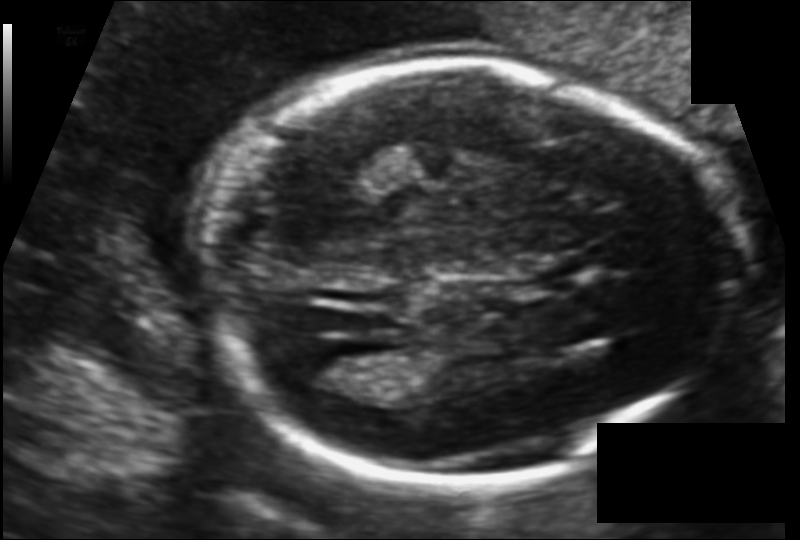
Fetal head ultrasound. Image width: 93.1 mm. Where is the lateral ventricle?

Lateral ventricle bounding box: [289,342,376,396]